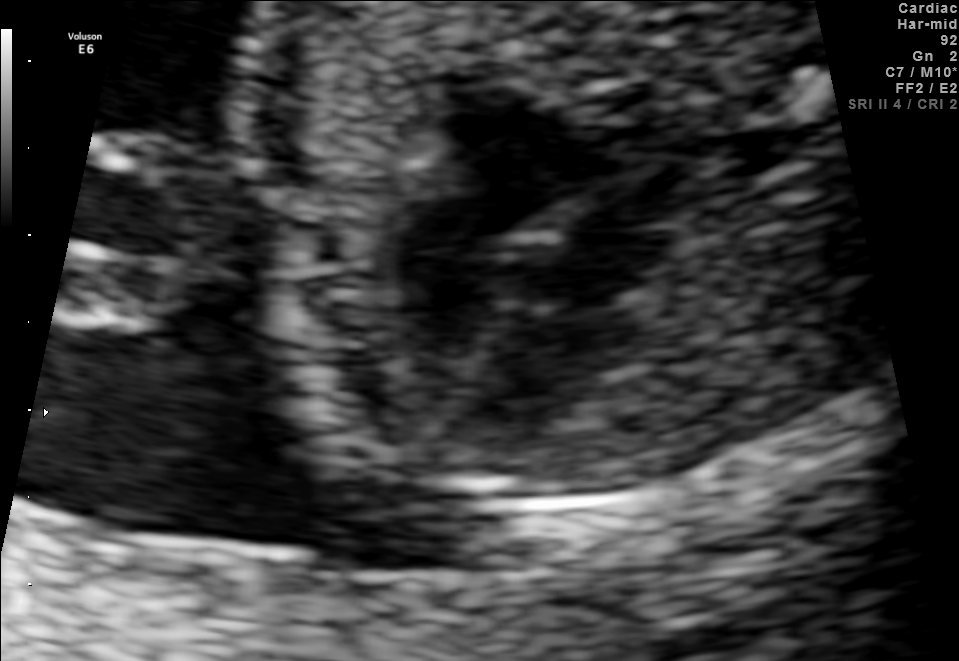
Classify this ultrasound image as one of these — fetal abdomen, fetal brain, fetal femur, fetal thorax, maternal cervix, or other. If it's fetal brain and one of the three standard brain planes (trans-thalamic, trans-cerebellum, trans-ventricular), name which.

Fetal thorax